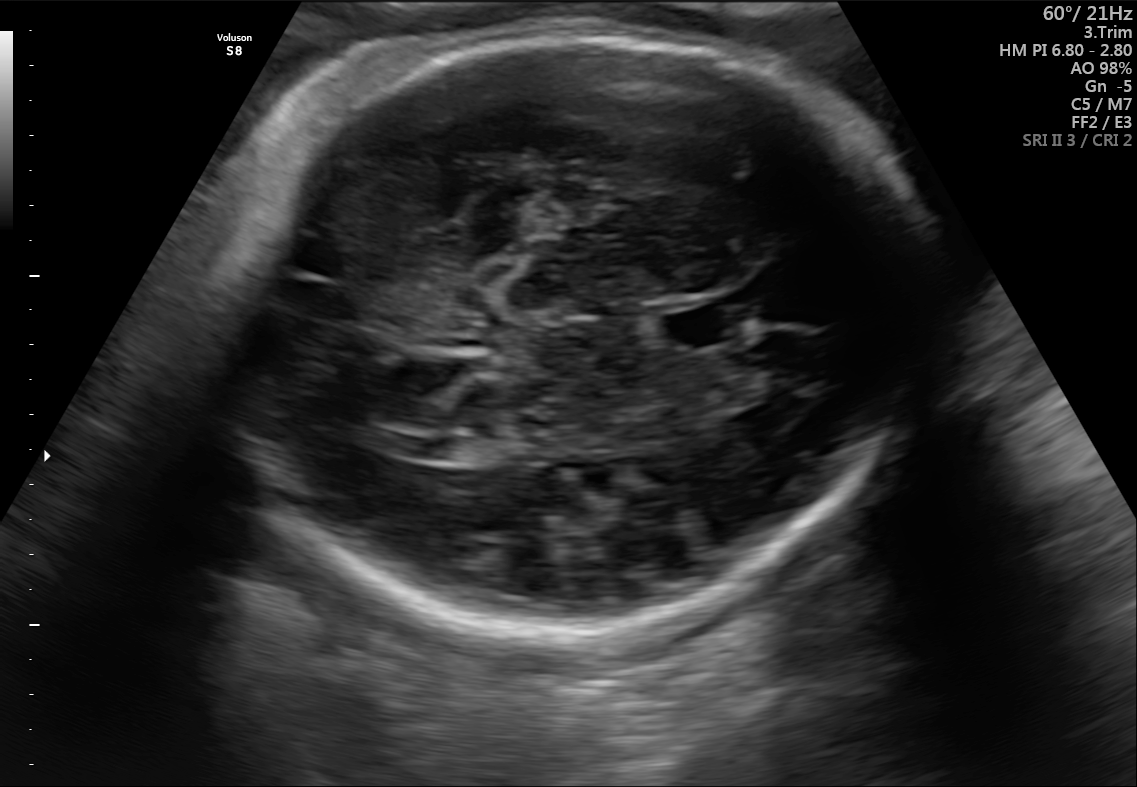
Fetal brain, trans-thalamic plane. Where is the fetal head?

Head bounding box: [206,29,931,623]